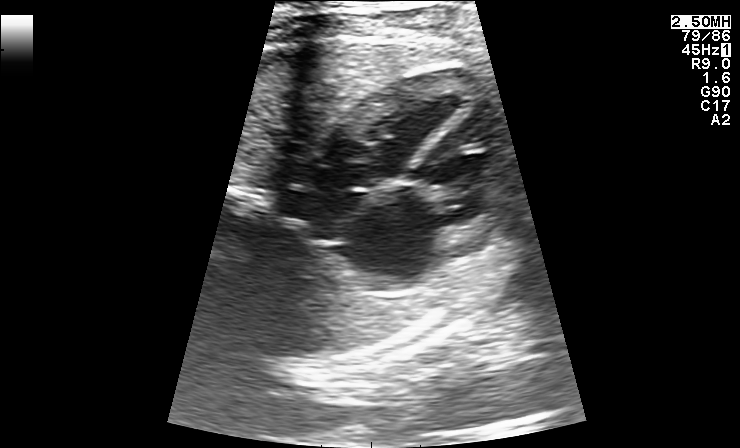
Classify this ultrasound image as one of these — fetal abdomen, fetal brain, fetal femur, fetal thorax, maternal cervix, or other. If it's fetal brain and one of the three standard brain planes (trans-thalamic, trans-cerebellum, trans-ventricular), name which.

Fetal thorax